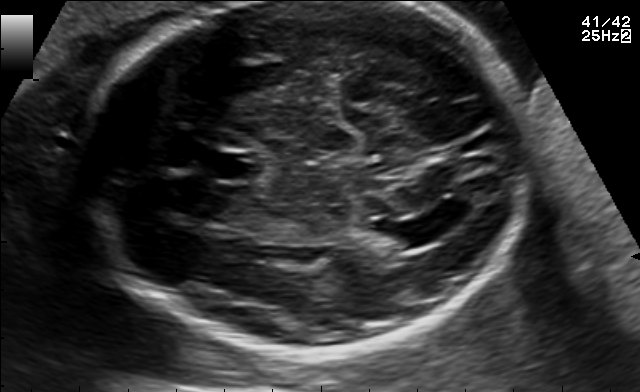
Fetal brain, trans-ventricular plane. Where is the lateral ventricle?

Lateral ventricle bounding box: [377,211,445,258]